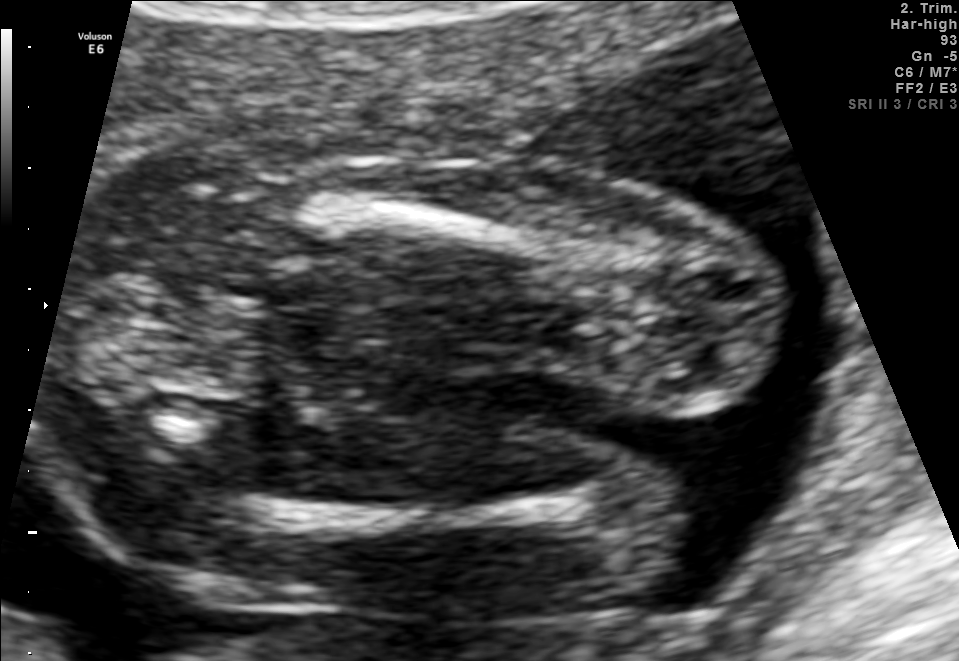
Classify this ultrasound image as one of these — fetal abdomen, fetal brain, fetal femur, fetal thorax, maternal cervix, or other. If it's fetal brain and one of the three standard brain planes (trans-thalamic, trans-cerebellum, trans-ventricular), name which.

Fetal femur